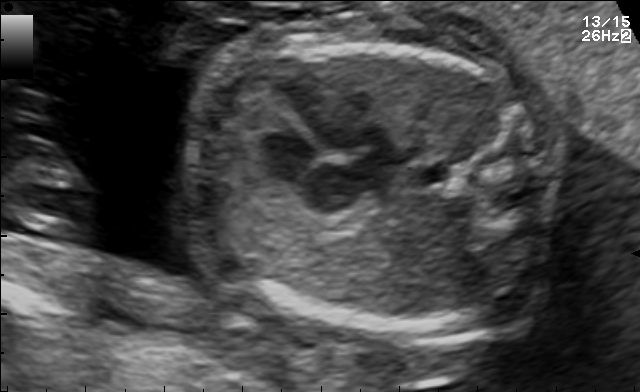
Identify the standard plane in this ultrasound image: fetal abdomen, fetal brain, fetal femur, fetal thorax, maternal cervix, or other. If it's fetal brain and one of the three standard brain planes (trans-thalamic, trans-cerebellum, trans-ventricular), name which.

Fetal thorax